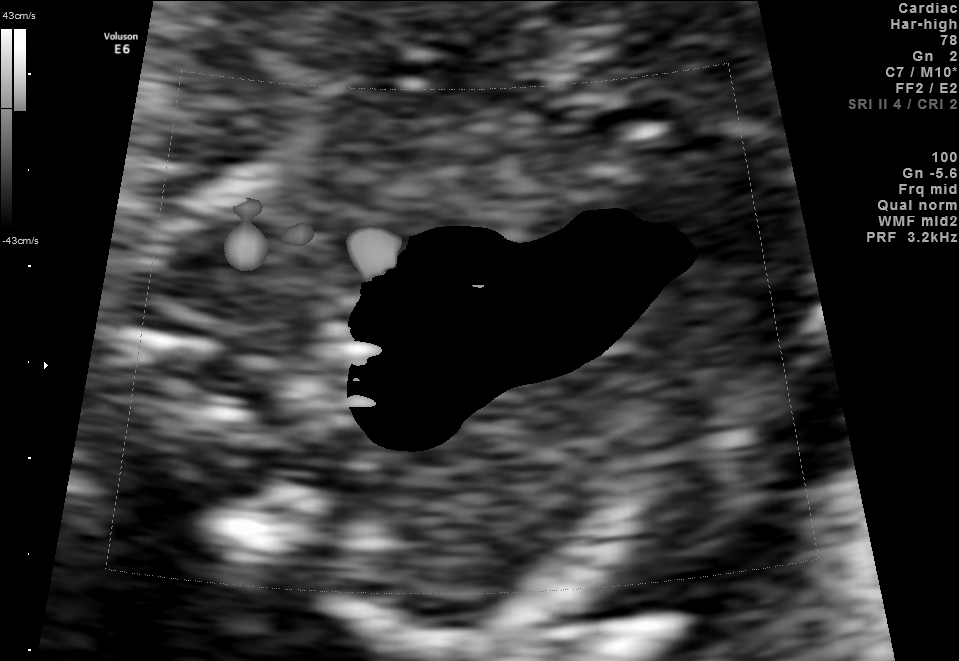
This is a 2D ultrasound frame. Does it show fetal abdomen, fetal brain, fetal femur, fetal thorax, maternal cervix, or other? If it's fetal brain and one of the three standard brain planes (trans-thalamic, trans-cerebellum, trans-ventricular), name which.

Other